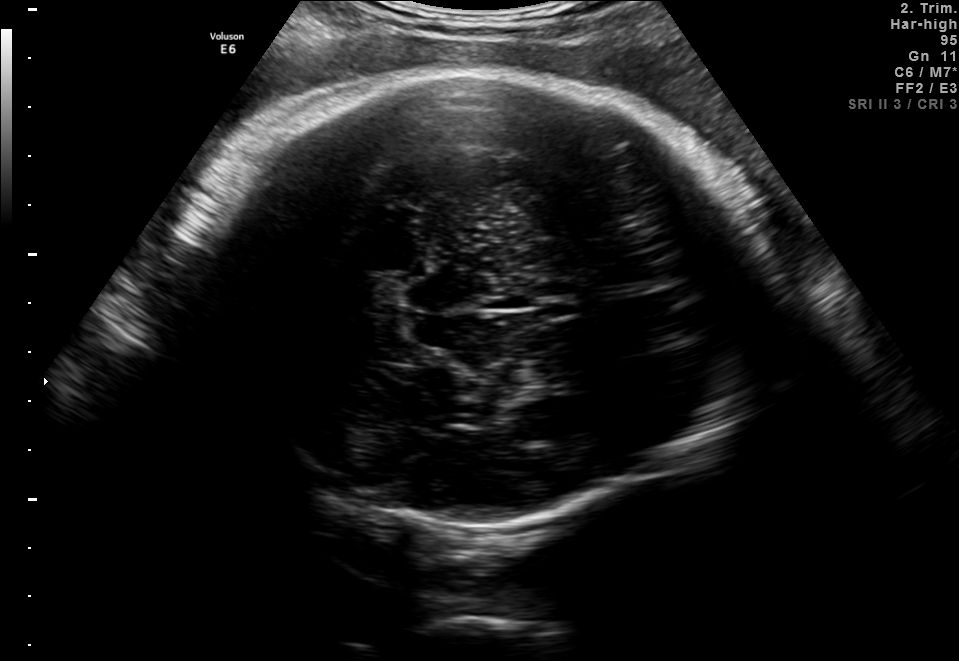
In this fetal brain, trans-thalamic plane, give bounding boxes for the head outline, cavum septum pellucidum (CSP), and lateral ventricle (LV), where visible.

Head: [171,70,748,541]